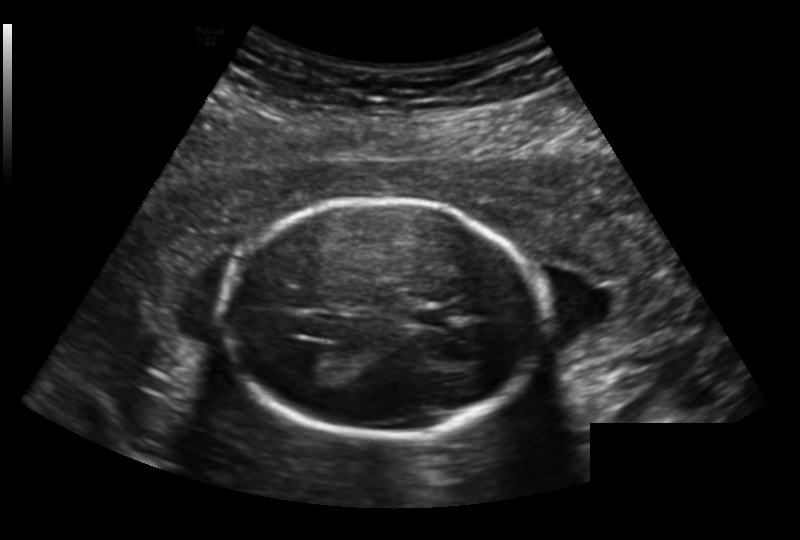
Fetal head ultrasound. Image width: 152.4 mm. Where is the cavum septum pellucidum?

CSP bounding box: [412,306,452,328]